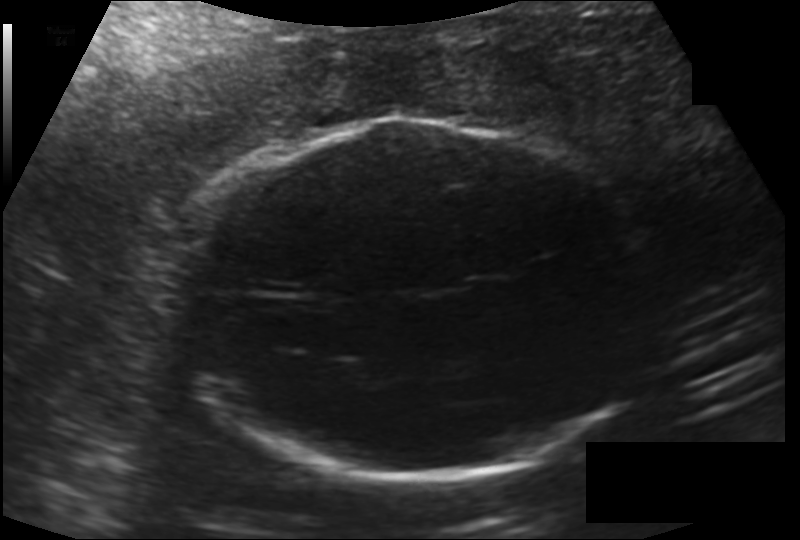
Estimate the fetal head circumference from this 2D ultrasound. Image width: 140.8 mm.

Head circumference: 238.5 mm.